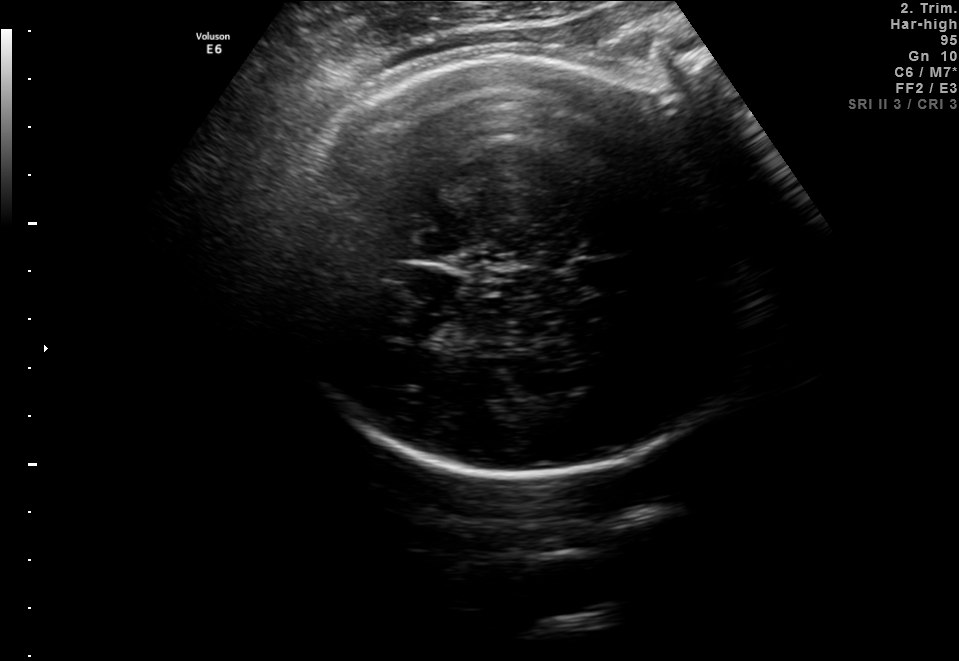
Which standard ultrasound plane is shown: fetal abdomen, fetal brain, fetal femur, fetal thorax, maternal cervix, or other? If it's fetal brain and one of the three standard brain planes (trans-thalamic, trans-cerebellum, trans-ventricular), name which.

Fetal brain (trans-thalamic plane)